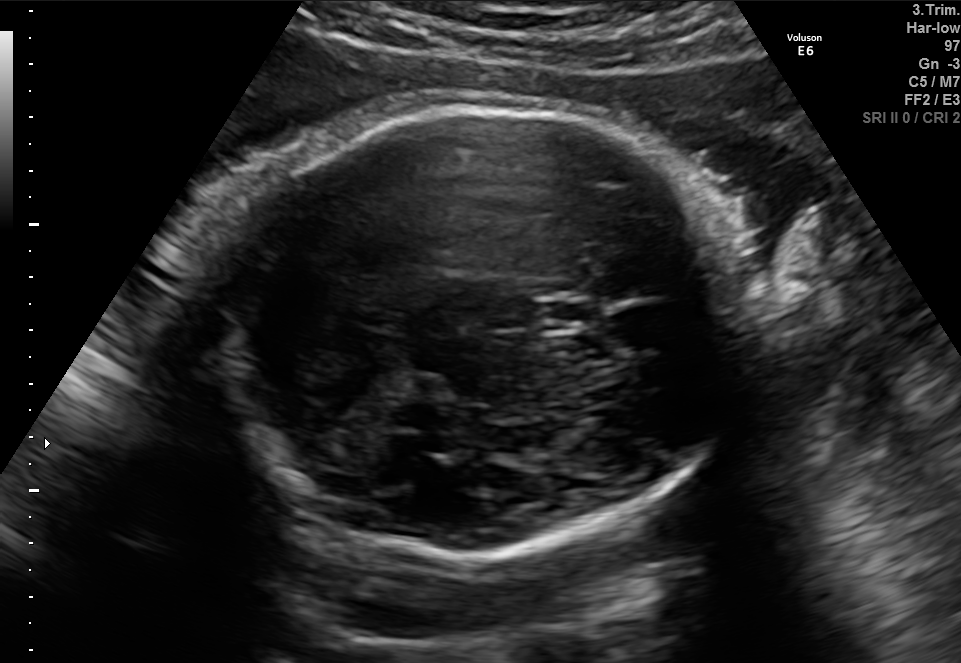
This is a 2D ultrasound frame. Does it show fetal abdomen, fetal brain, fetal femur, fetal thorax, maternal cervix, or other? If it's fetal brain and one of the three standard brain planes (trans-thalamic, trans-cerebellum, trans-ventricular), name which.

Fetal brain (trans-thalamic plane)